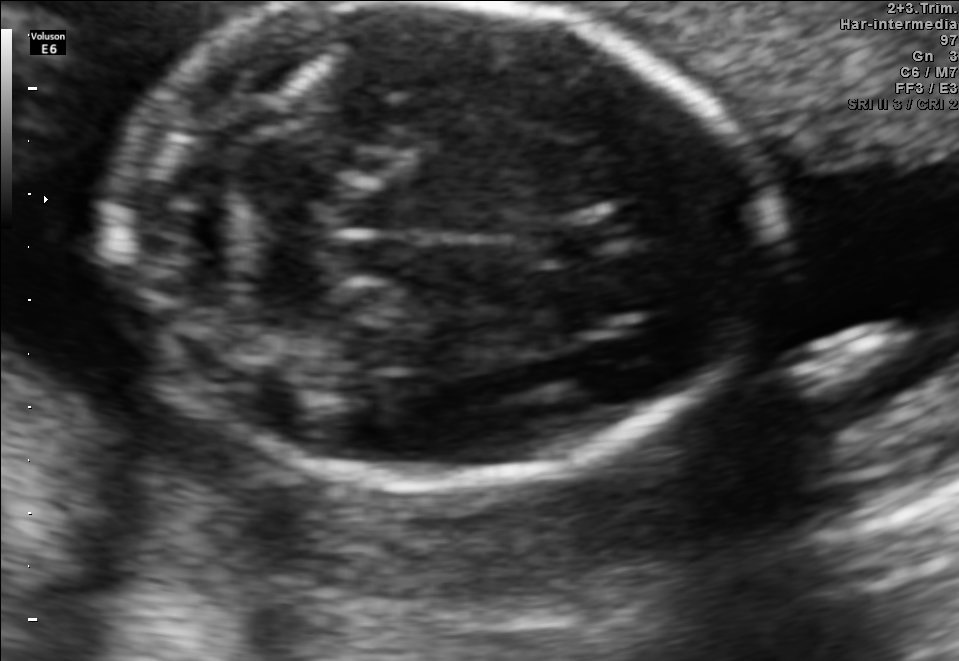
Fetal brain, trans-cerebellum plane. Locate the fetal head.

Head: [108,5,763,482]